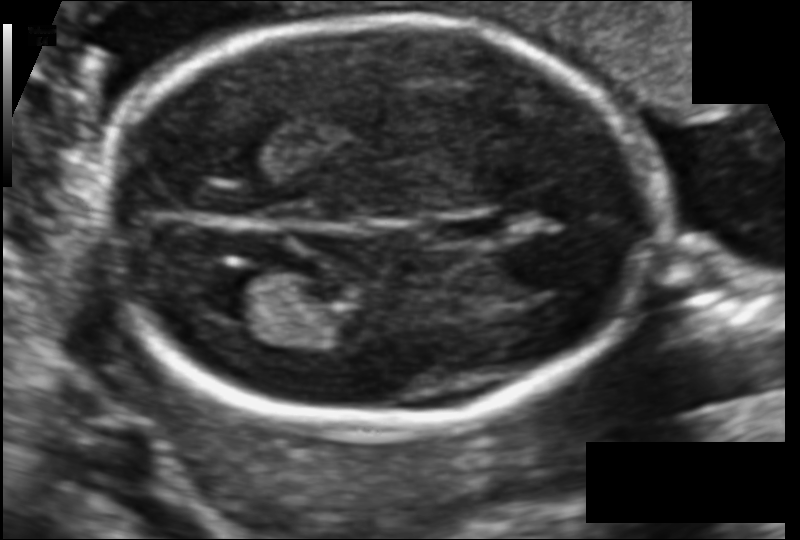
In this fetal head ultrasound, give the bounding box of the lateral ventricle. Image width: 84.6 mm.

[192,258,287,331]